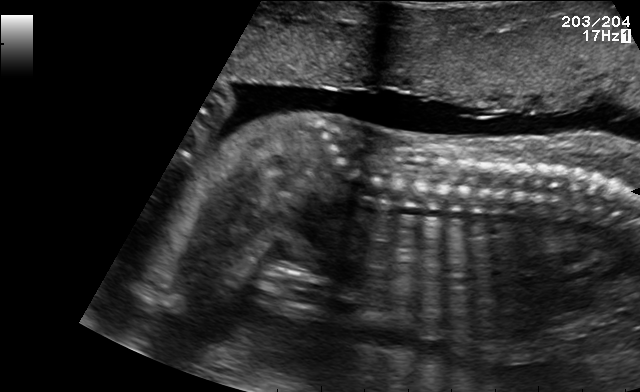
Classify this ultrasound image as one of these — fetal abdomen, fetal brain, fetal femur, fetal thorax, maternal cervix, or other. If it's fetal brain and one of the three standard brain planes (trans-thalamic, trans-cerebellum, trans-ventricular), name which.

Other